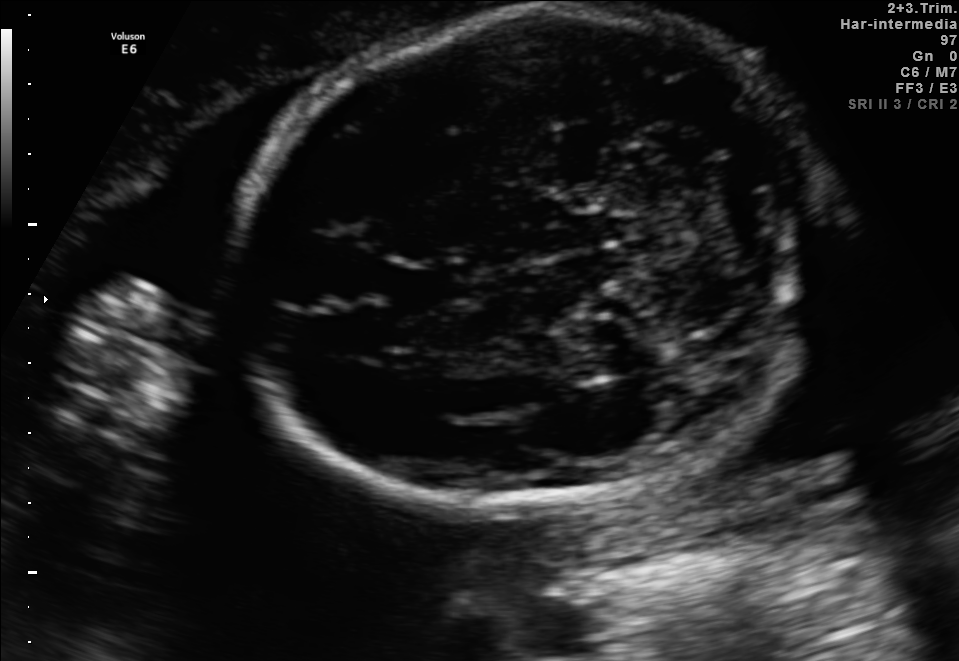
Fetal brain, trans-cerebellum plane. Give [x1,y1,x2,y2] bounding boxes for each visible structure among: fetal head, CSP, LV.

Head: [234,10,827,507]
CSP: [394,260,472,313]